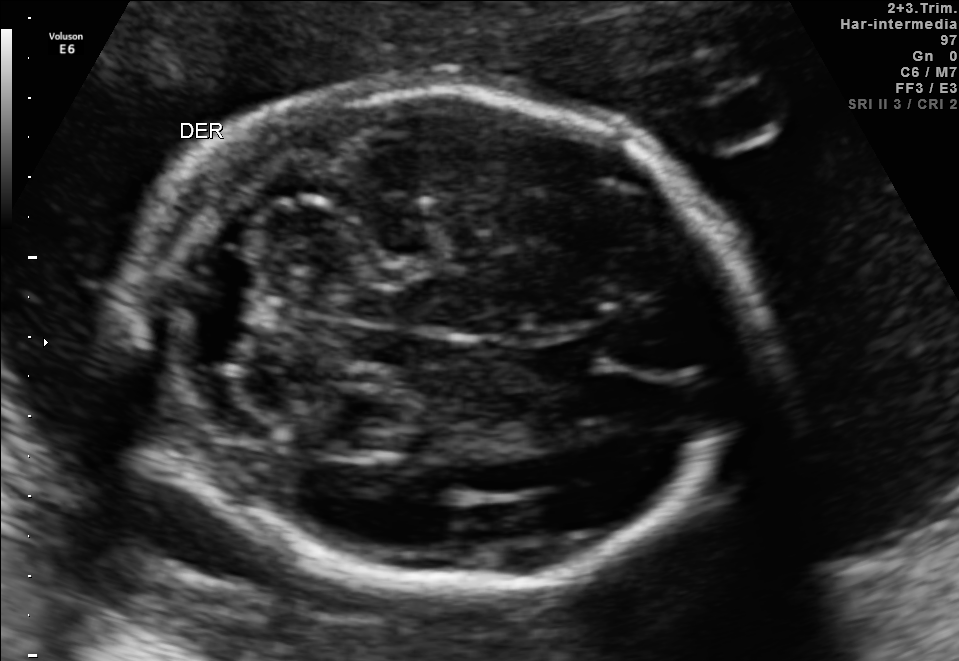
Fetal brain, trans-cerebellum plane. Give [x1,y1,x2,y2] bounding boxes for each visible structure among: fetal head, CSP, LV.

Head: [128,91,757,586]
CSP: [517,327,616,391]